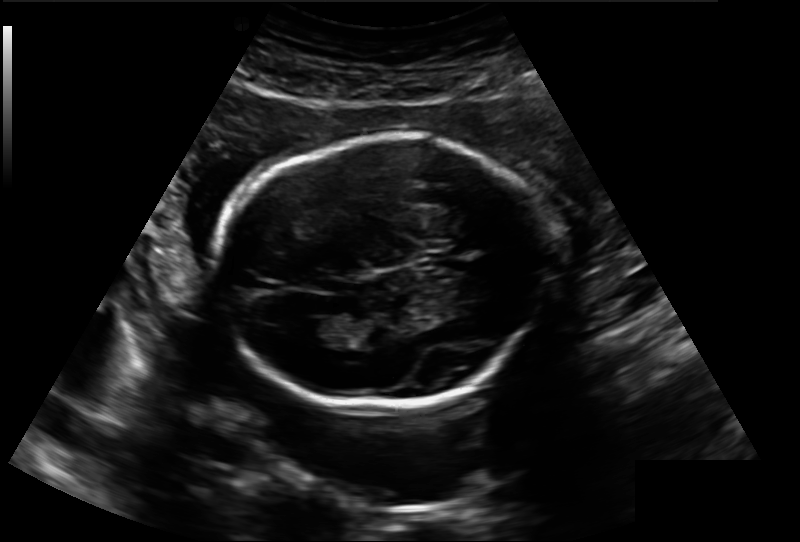
Fetal head ultrasound. Image width: 150.3 mm. Where is the lateral ventricle?

Lateral ventricle bounding box: [298,318,341,344]